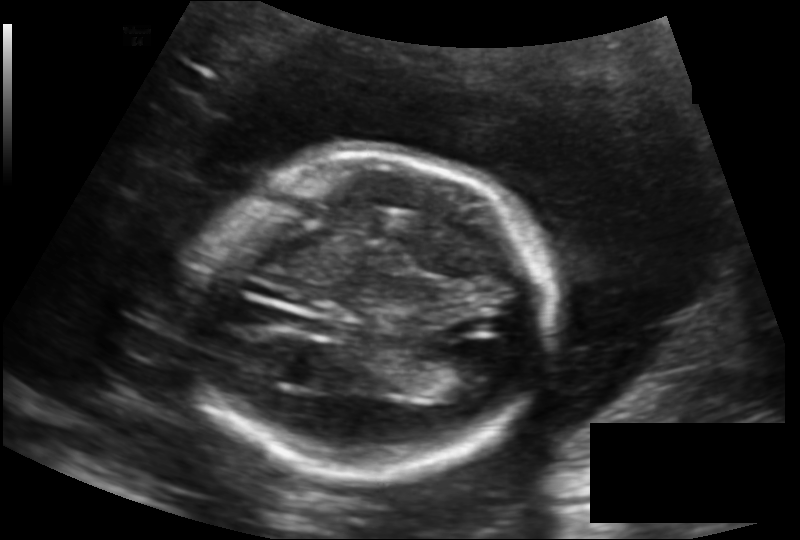
Estimate the fetal head circumference from this 2D ultrasound.

Head circumference: 172.1 mm (image width 122.9 mm).